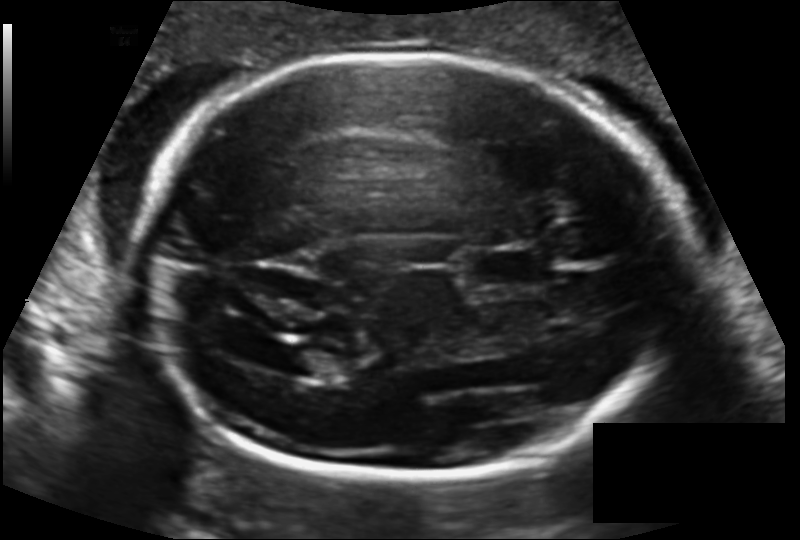
In this fetal head ultrasound, give bounding boxes for the head outline, cavum septum pellucidum (CSP), and lateral ventricle (LV), where visible. Image width: 112.0 mm.

Head: [135,53,682,479]
CSP: [467,243,551,294]
Lateral ventricle: [280,343,341,380]